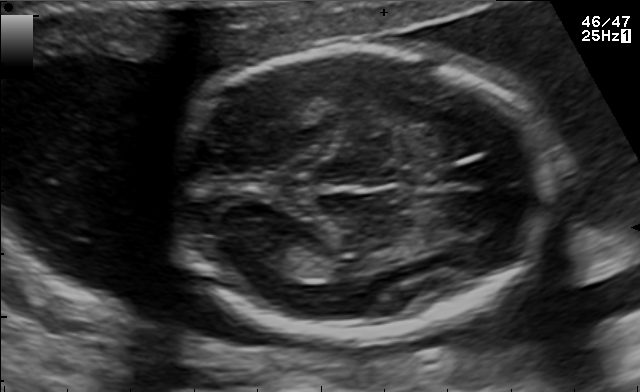
In this fetal brain, trans-thalamic plane, give the bounding box of the fetal head.

[172,48,546,338]